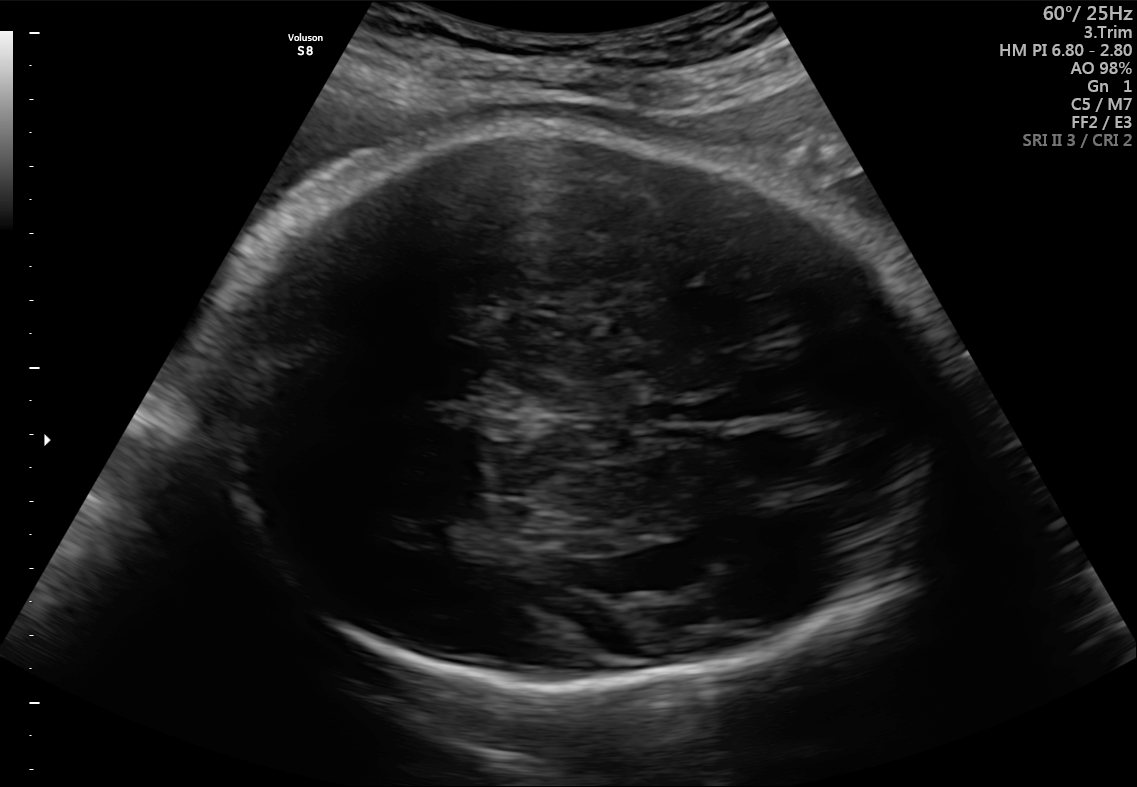
Fetal brain, trans-thalamic plane. Locate the fetal head and, if visible, the cavum septum pellucidum (CSP) and lateral ventricle (LV). Give bounding boxes as [x1,y1,x2,y2].

Head: [226,127,927,693]